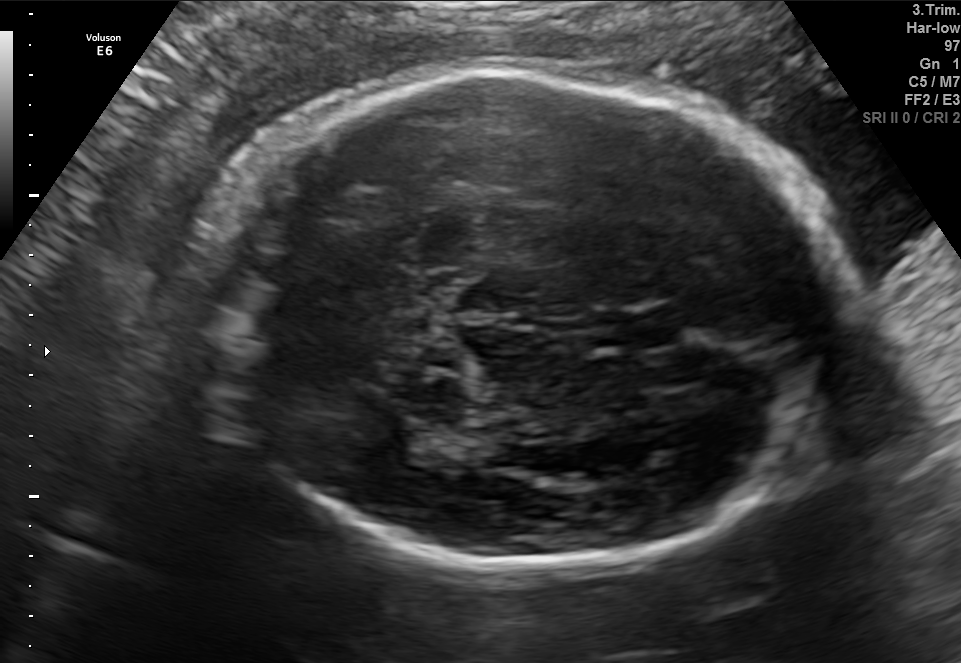
Fetal brain, trans-thalamic plane. Where is the fetal head?

Head bounding box: [196,64,841,565]